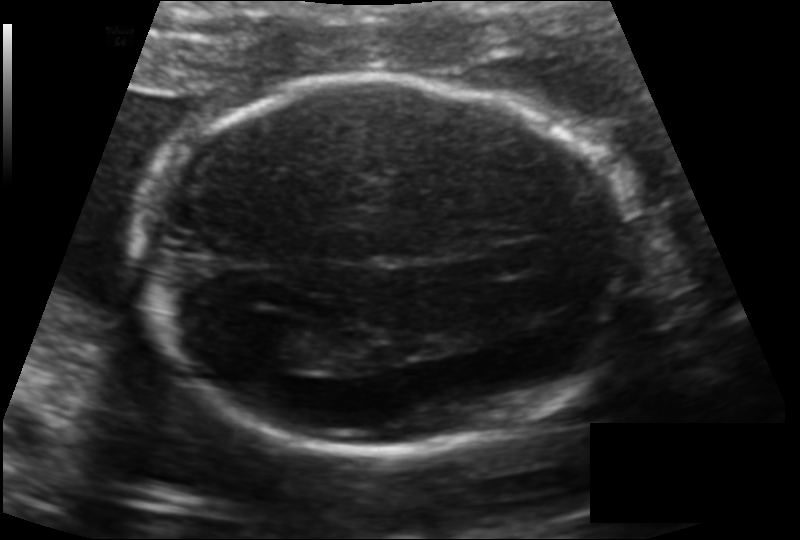
Fetal head ultrasound. Image width: 107.0 mm. Locate the cavum septum pellucidum.

CSP: [479,237,550,280]